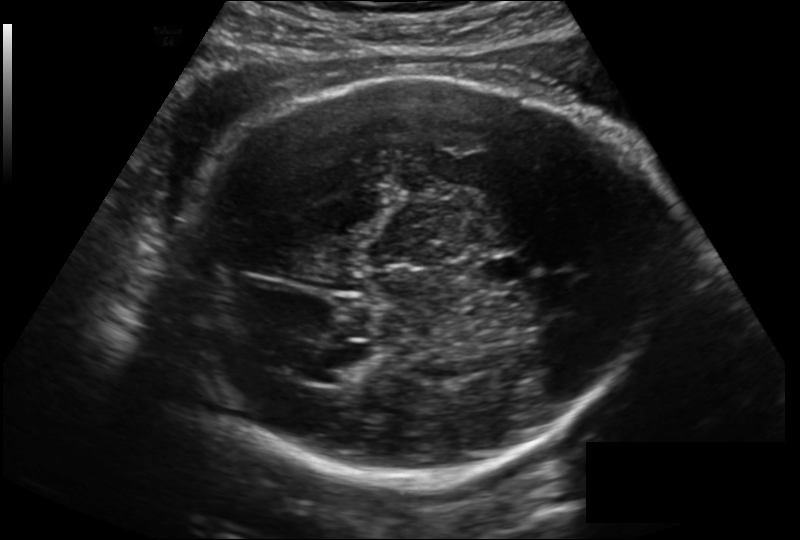
What is the fetal head circumference? Image width is 159.3 mm.

281.7 mm